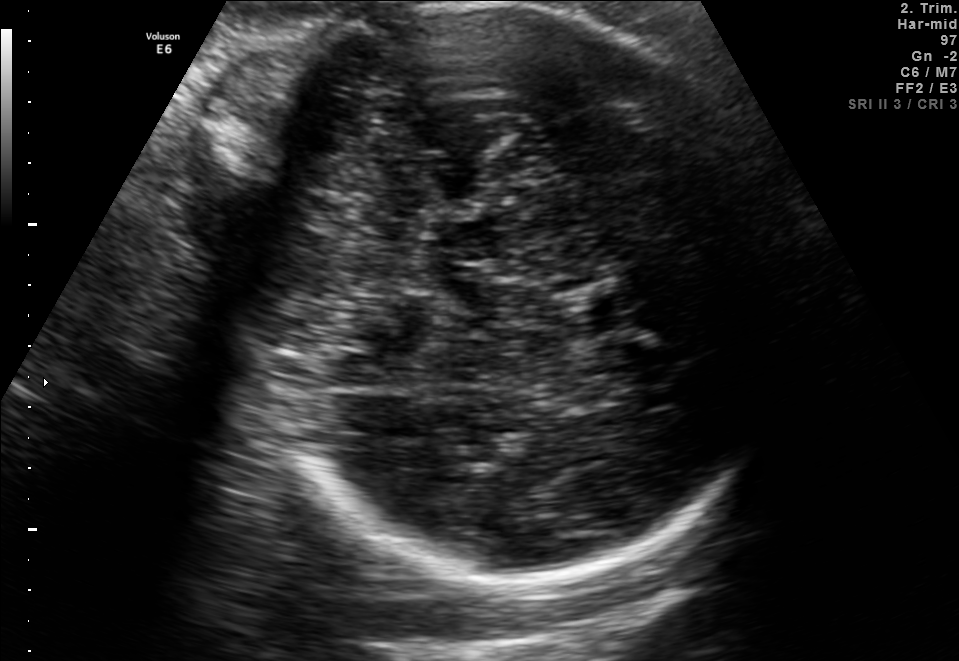
In this fetal brain, trans-thalamic plane, give the bounding box of the fetal head.

[242,2,775,585]